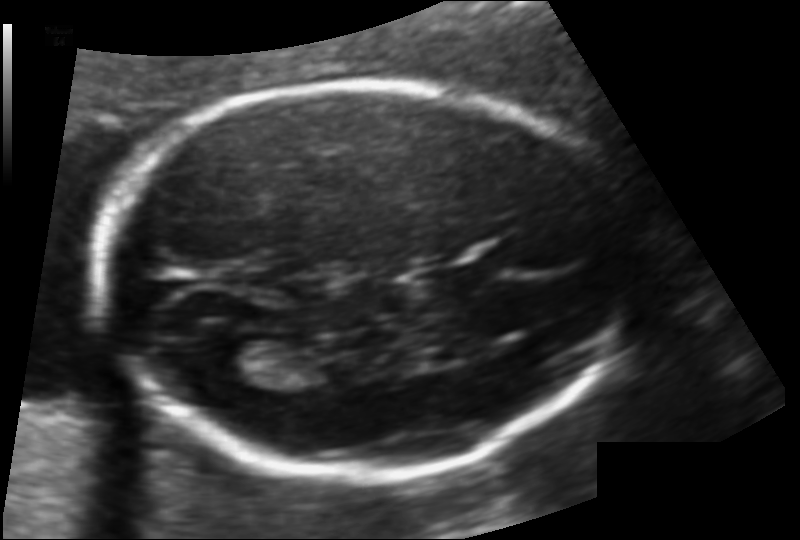
Fetal head ultrasound. Image width: 93.3 mm. Locate the cavum septum pellucidum.

CSP: [430,258,490,301]